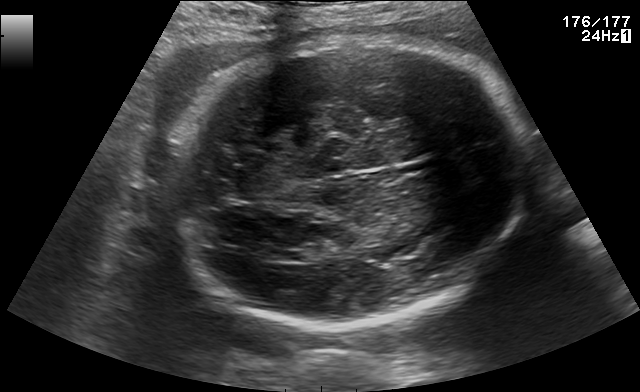
Fetal brain, trans-thalamic plane. Locate the lateral ventricle.

Lateral ventricle: [270,251,307,263]